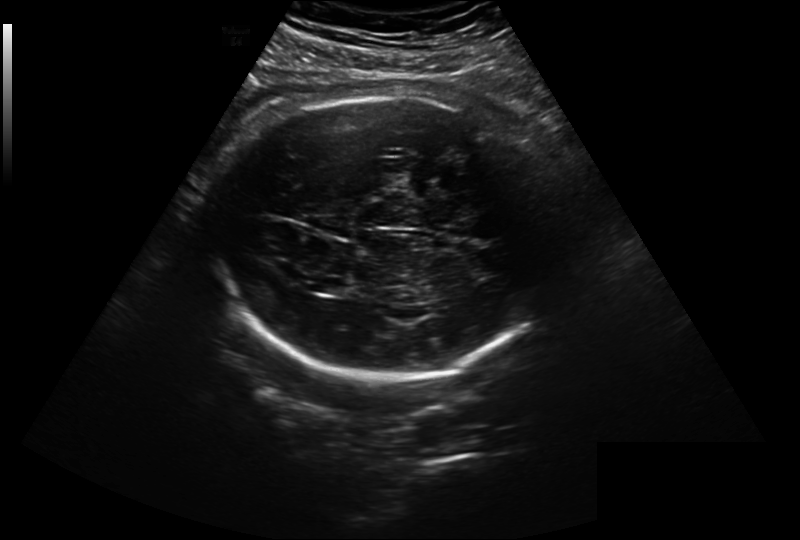
Fetal head ultrasound. Image width: 239.2 mm. Where is the fetal head?

Head bounding box: [217,95,553,383]